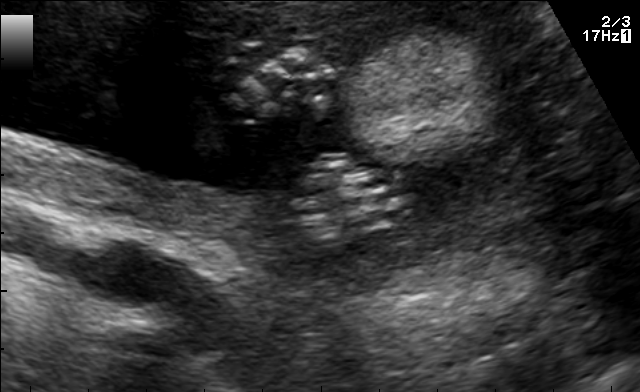
Classify this ultrasound image as one of these — fetal abdomen, fetal brain, fetal femur, fetal thorax, maternal cervix, or other. If it's fetal brain and one of the three standard brain planes (trans-thalamic, trans-cerebellum, trans-ventricular), name which.

Other